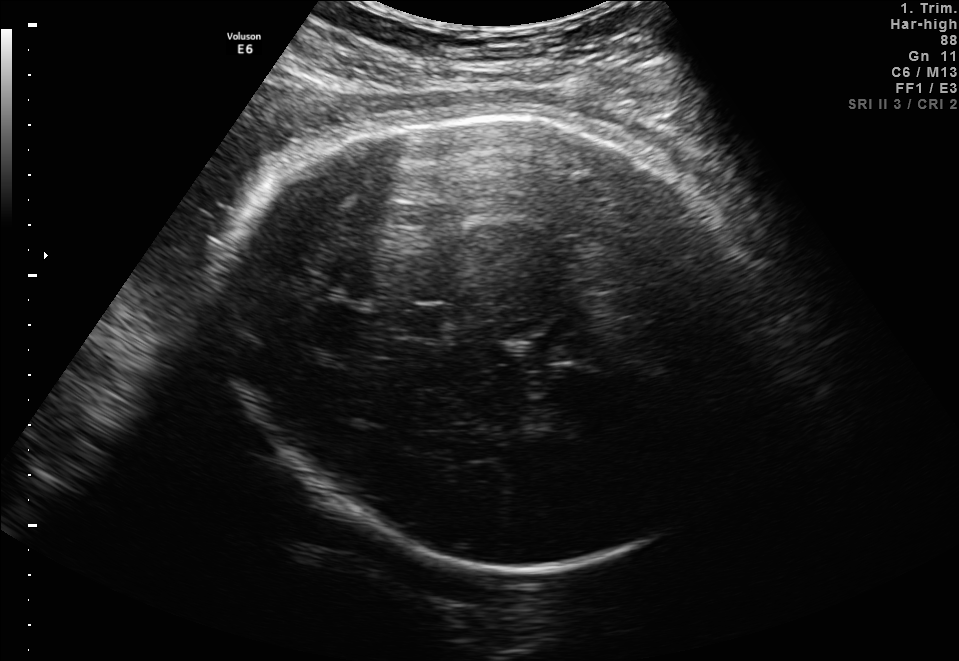
Fetal brain, trans-thalamic plane. Locate the cavum septum pellucidum.

CSP: [401,305,459,340]